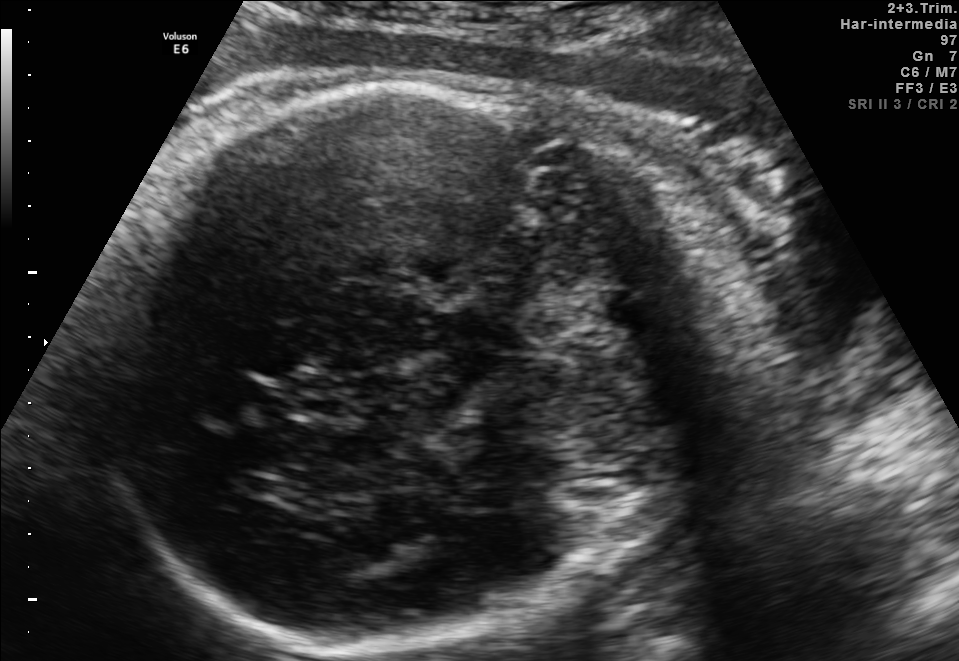
Fetal brain, trans-thalamic plane. Give [x1,y1,x2,y2] bounding boxes for each visible structure among: fetal head, CSP, LV.

Head: [86,75,759,636]